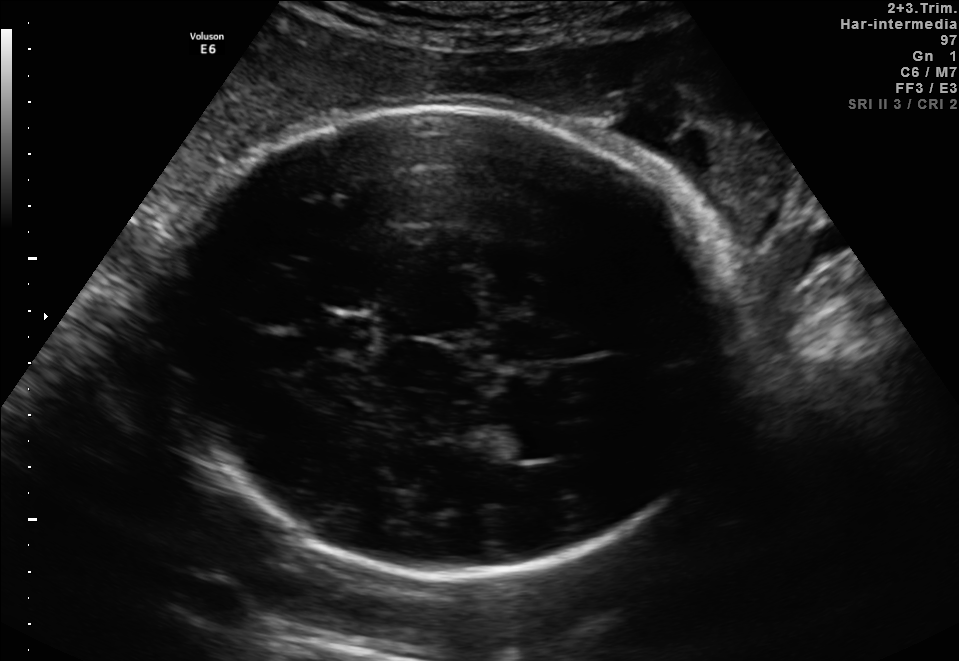
Fetal brain, trans-thalamic plane. Locate the fetal head and, if visible, the cavum septum pellucidum (CSP) and lateral ventricle (LV). Give bounding boxes as [x1,y1,x2,y2].

Head: [159,101,738,576]
CSP: [315,314,374,349]
Lateral ventricle: [471,416,571,465]